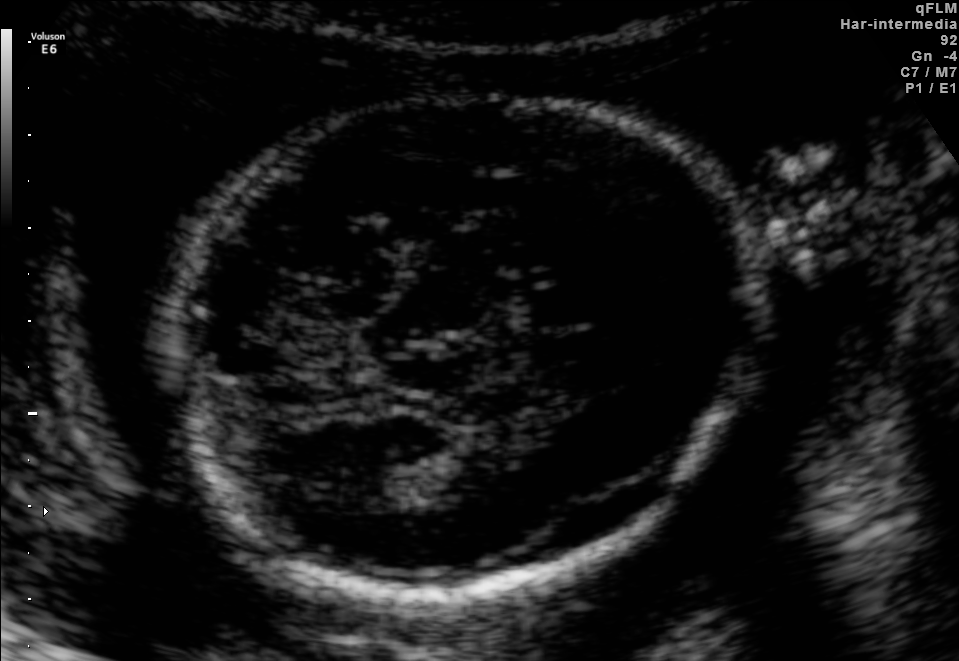
Fetal brain, trans-thalamic plane. Give [x1,y1,x2,y2] bounding boxes for each visible structure among: fetal head, CSP, LV.

Head: [167,92,752,593]
Lateral ventricle: [331,464,404,514]